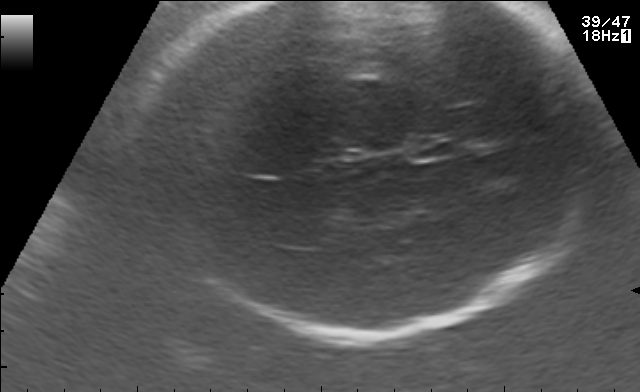
In this fetal brain, trans-thalamic plane, give the bounding box of the cavum septum pellucidum.

[405,132,457,162]